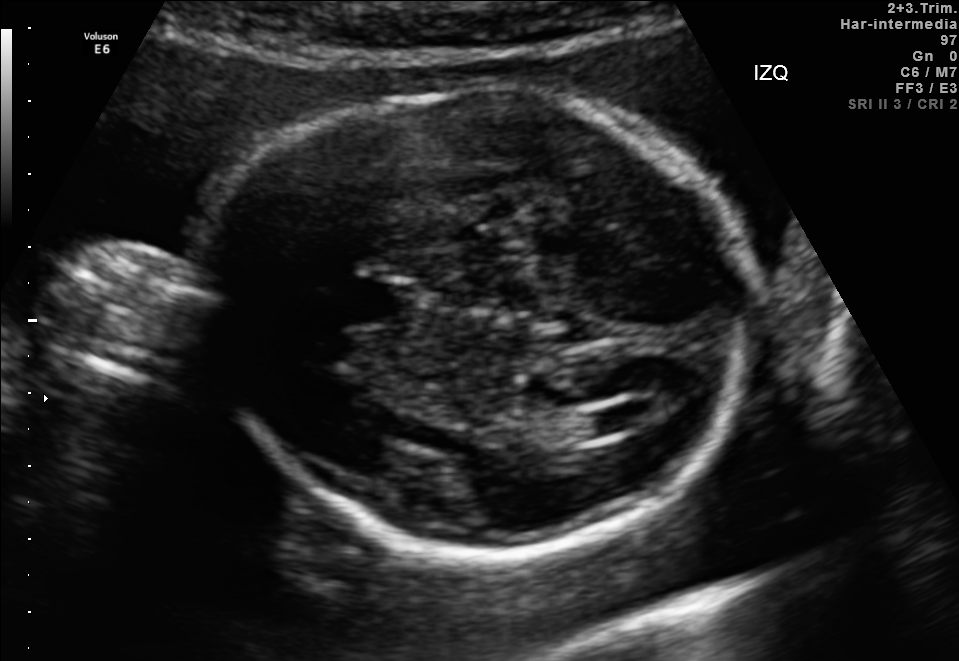
In this fetal brain, trans-ventricular plane, give the bounding box of the fetal head.

[186,78,775,565]